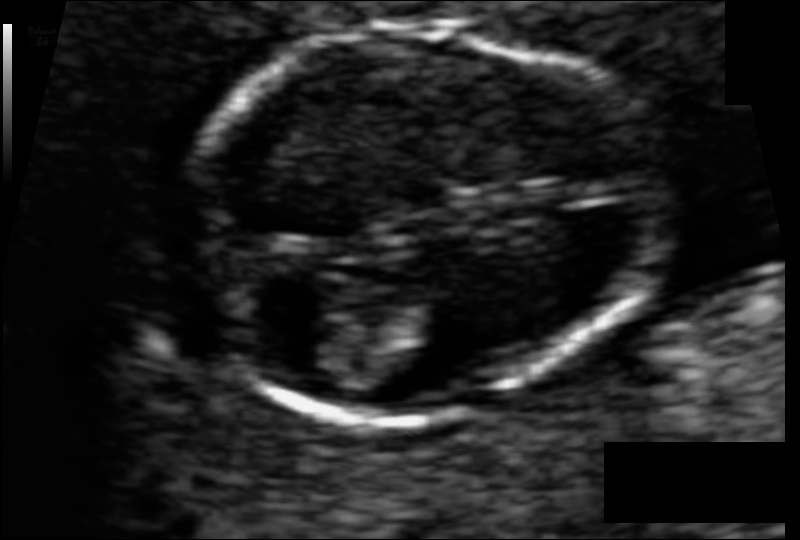
Fetal head ultrasound. Image width: 43.8 mm. Give [x1,y1,x2,y2] bounding boxes for each visible structure among: fetal head, CSP, LV.

Head: [185,18,652,419]